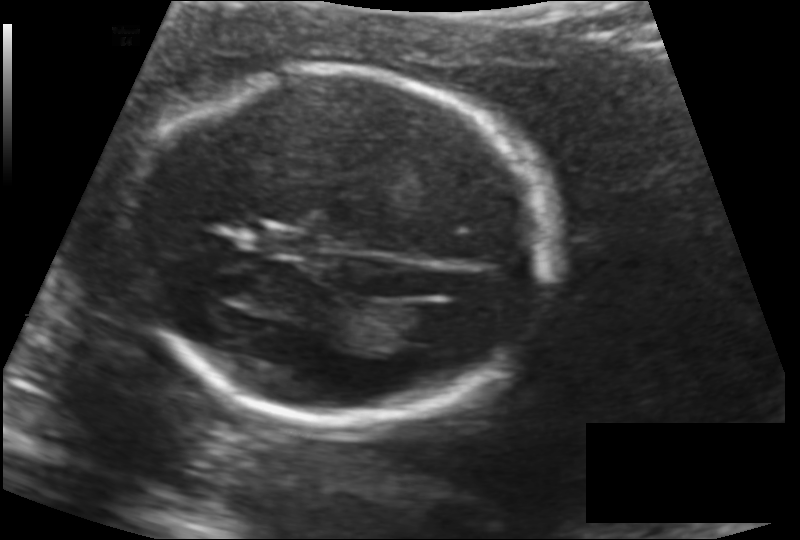
Fetal head ultrasound. Image width: 105.6 mm. Locate the fetal head and, if visible, the cavum septum pellucidum (CSP) and lateral ventricle (LV). Give bounding boxes as [x1,y1,x2,y2].

Head: [136,67,546,429]
CSP: [265,231,310,256]
Lateral ventricle: [393,303,454,343]